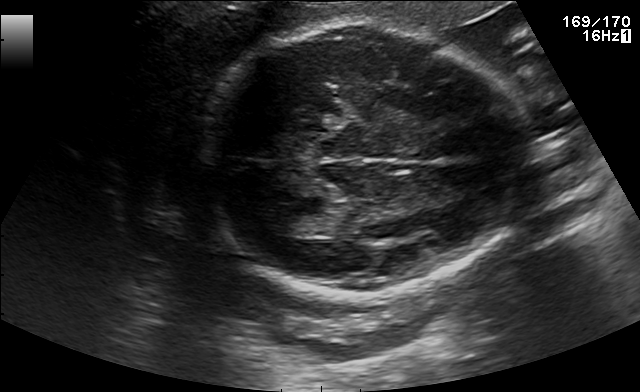
Identify the standard plane in this ultrasound image: fetal abdomen, fetal brain, fetal femur, fetal thorax, maternal cervix, or other. If it's fetal brain and one of the three standard brain planes (trans-thalamic, trans-cerebellum, trans-ventricular), name which.

Fetal brain (trans-thalamic plane)